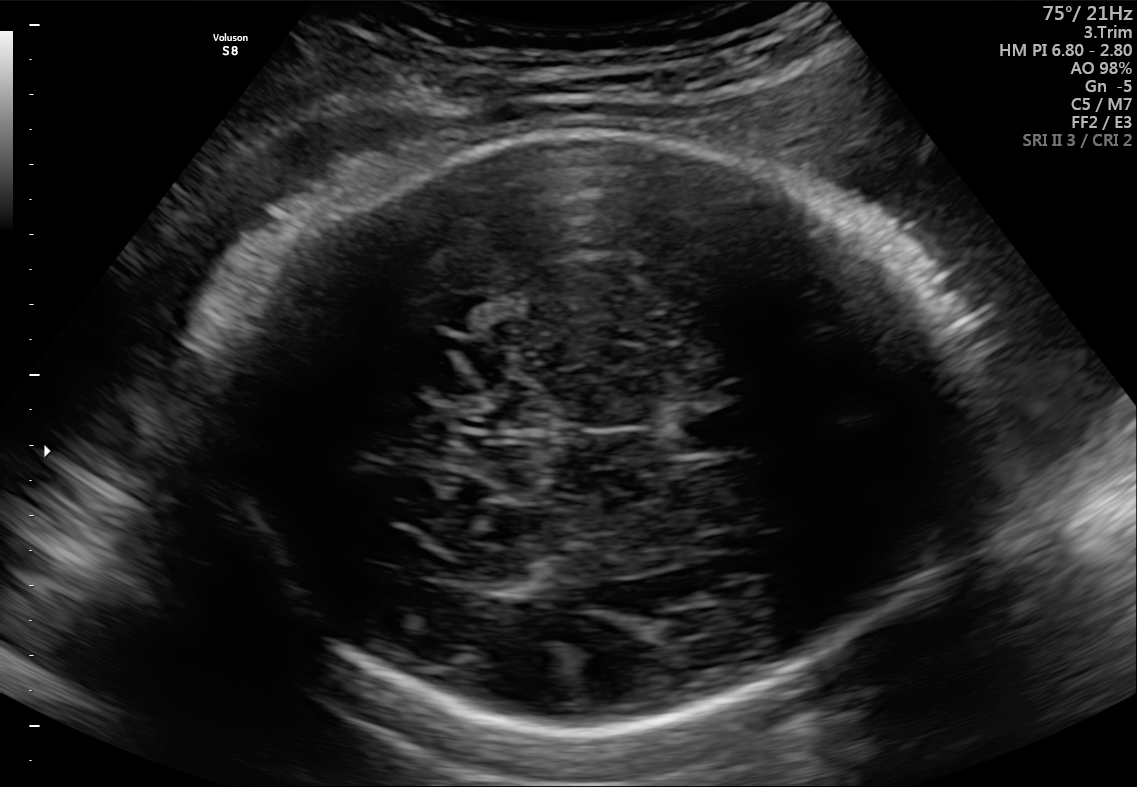
Fetal brain, trans-thalamic plane. Give [x1,y1,x2,y2] bounding boxes for each visible structure among: fetal head, CSP, LV.

Head: [211,130,950,731]
CSP: [671,404,752,454]